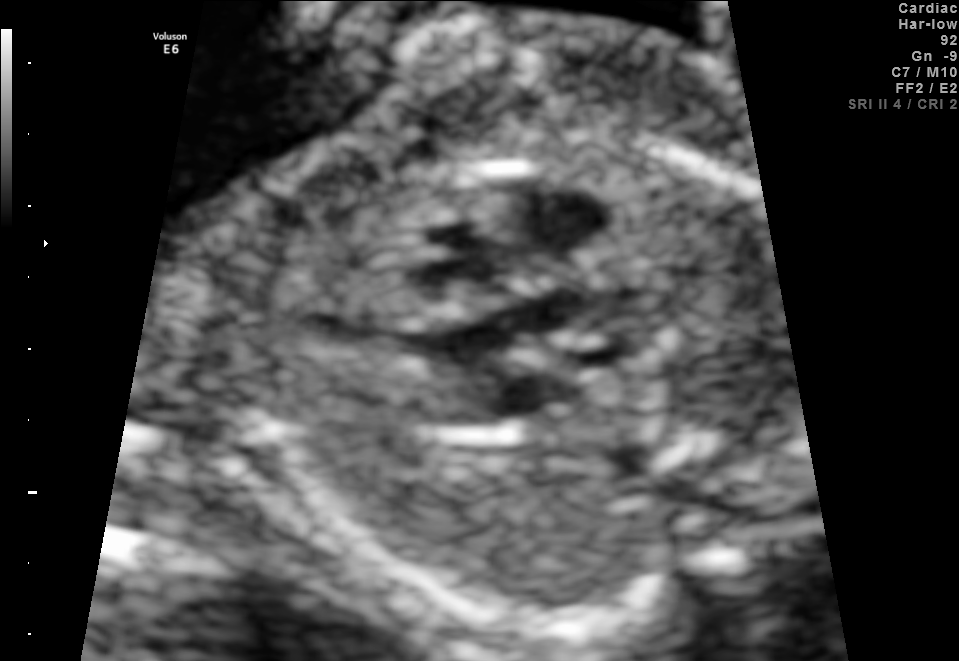
This is a 2D ultrasound frame. Does it show fetal abdomen, fetal brain, fetal femur, fetal thorax, maternal cervix, or other? If it's fetal brain and one of the three standard brain planes (trans-thalamic, trans-cerebellum, trans-ventricular), name which.

Other